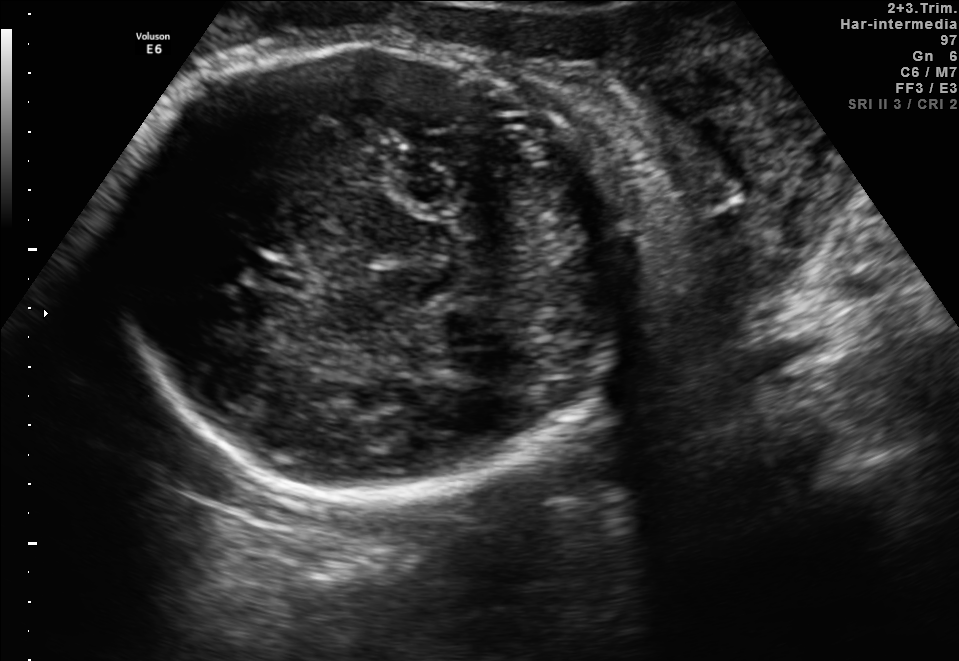
In this fetal brain, trans-thalamic plane, give the bounding box of the fetal head.

[108,38,641,489]